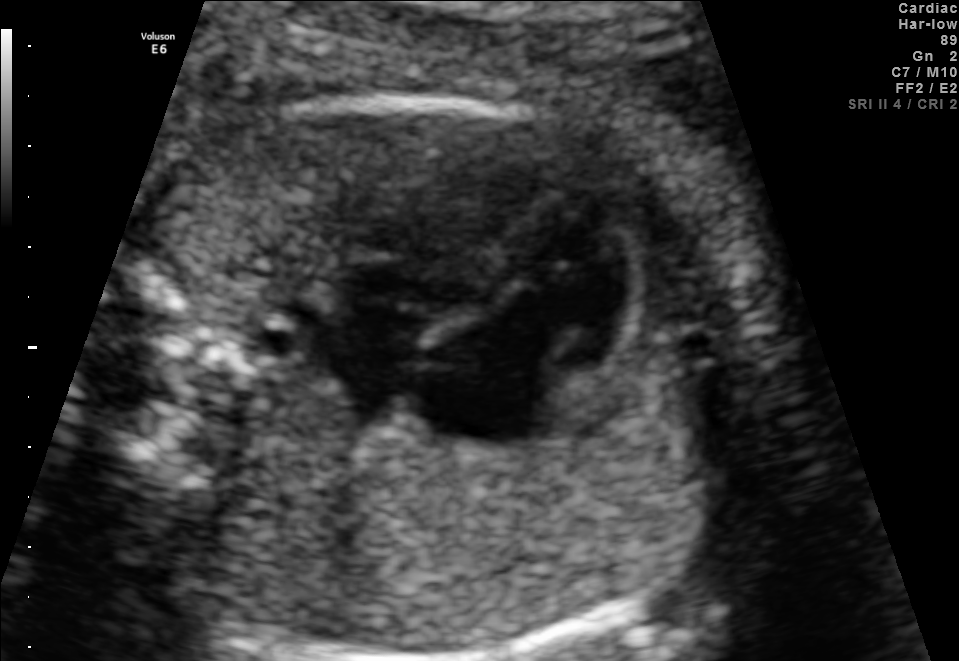
Which standard ultrasound plane is shown: fetal abdomen, fetal brain, fetal femur, fetal thorax, maternal cervix, or other? If it's fetal brain and one of the three standard brain planes (trans-thalamic, trans-cerebellum, trans-ventricular), name which.

Fetal thorax